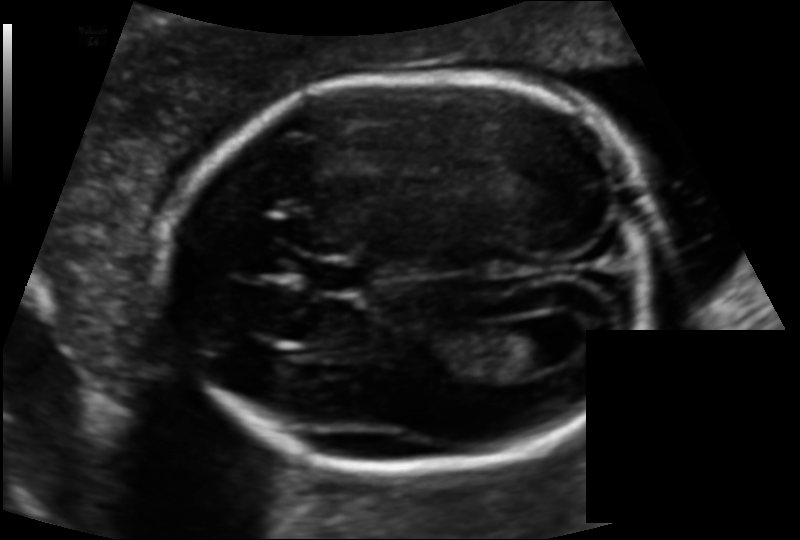
Fetal head ultrasound. Image width: 95.5 mm. Locate the fetal head.

Head: [165,74,655,473]